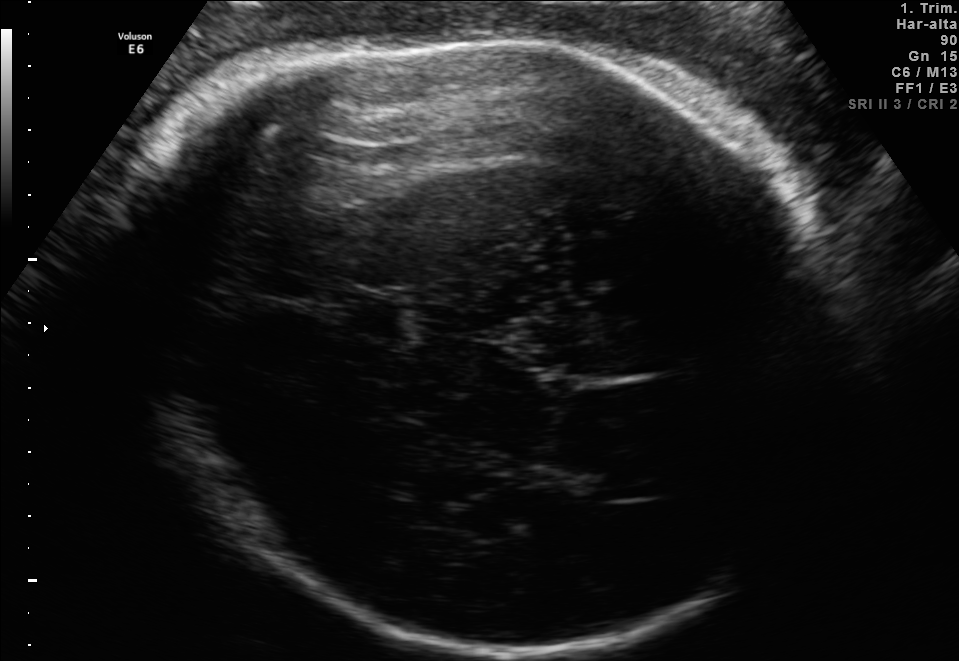
Fetal brain, trans-thalamic plane. Locate the cavum septum pellucidum.

CSP: [335,290,404,339]